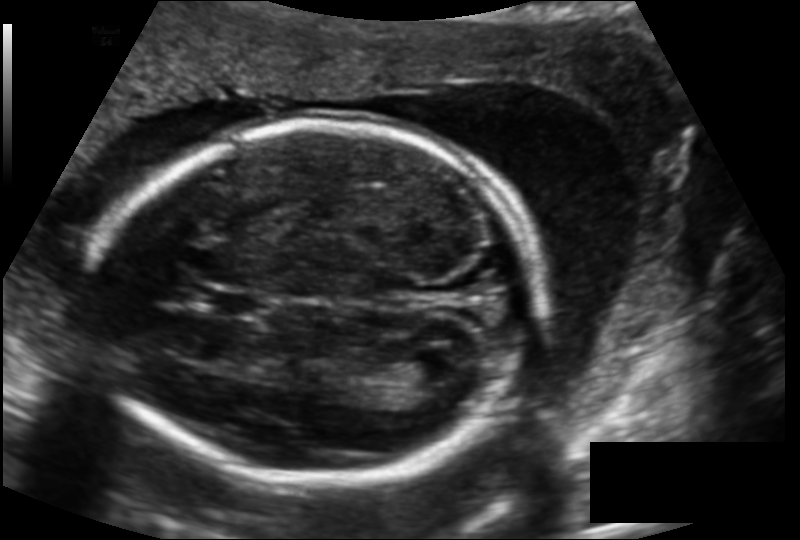
Estimate the fetal head circumference from this 2D ultrasound.

Head circumference: 184.3 mm (image width 114.6 mm).